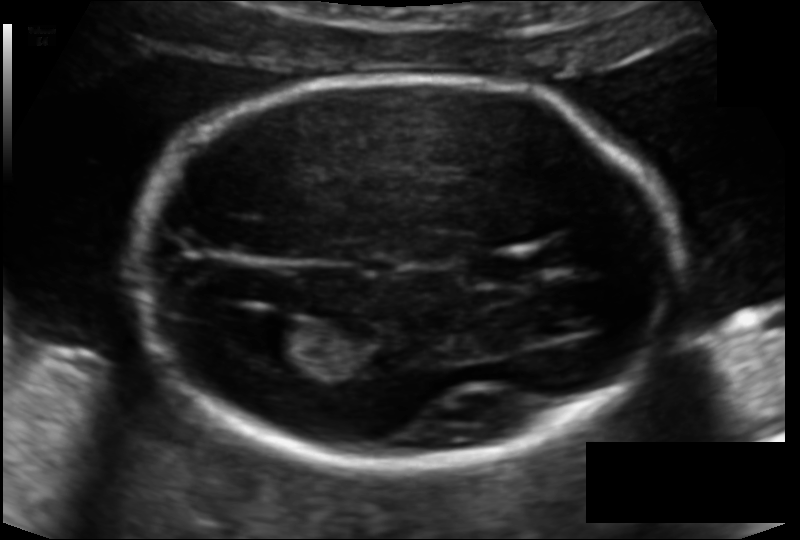
From this fetal ultrasound, estimate the head circumference (image width 95.2 mm).

Head circumference: 176.7 mm.